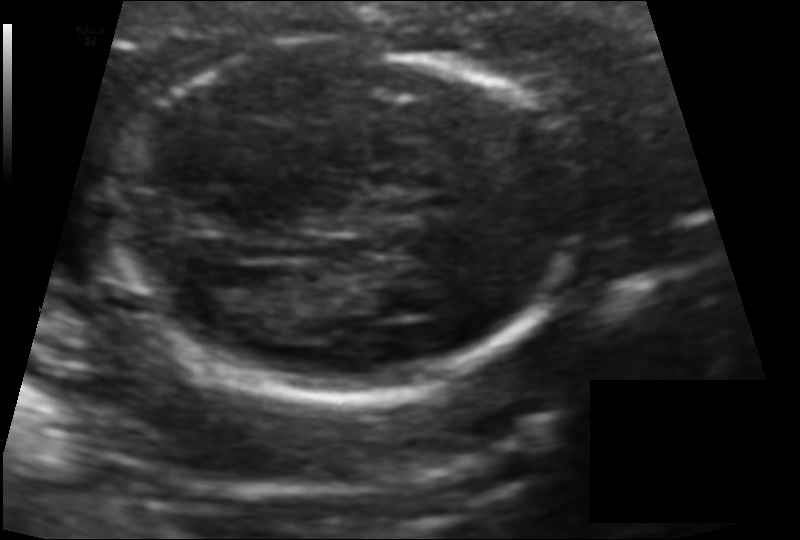
What is the fetal head circumference? Image width is 81.1 mm.

135.1 mm